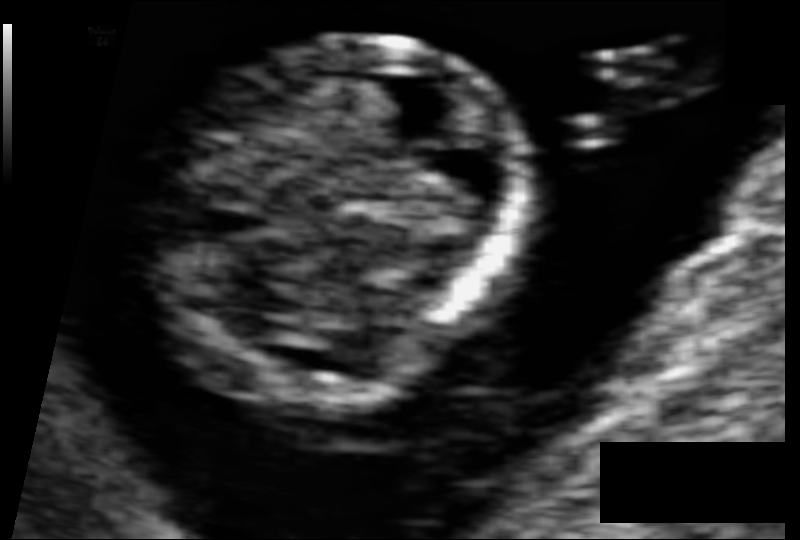
Fetal head ultrasound. Image width: 43.4 mm. Where is the fetal head?

Head bounding box: [142,36,525,408]